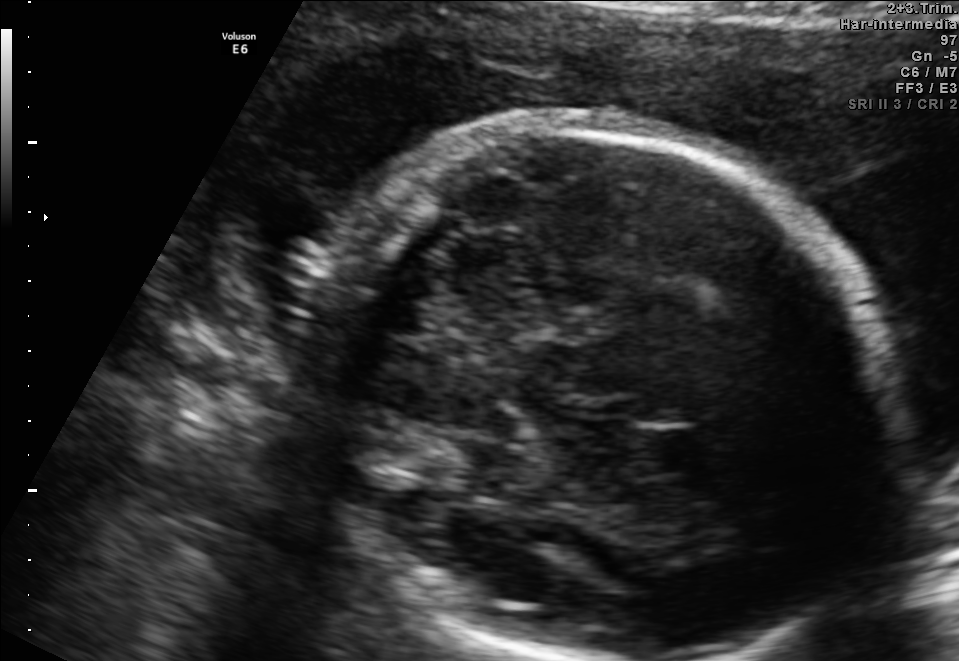
Fetal brain, trans-thalamic plane. Locate the fetal head and, if visible, the cavum septum pellucidum (CSP) and lateral ventricle (LV). Give bounding boxes as [x1,y1,x2,y2].

Head: [304,120,891,657]
CSP: [641,427,712,473]